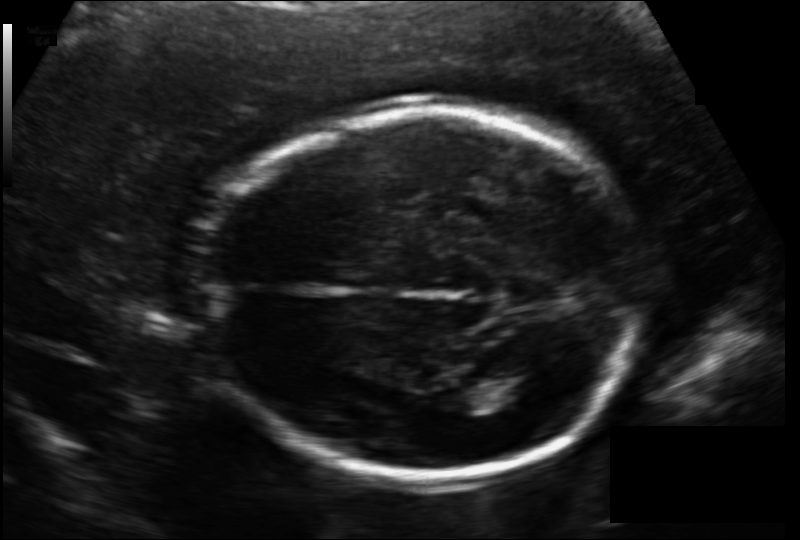
What is the fetal head circumference? Image width is 106.6 mm.

177.0 mm